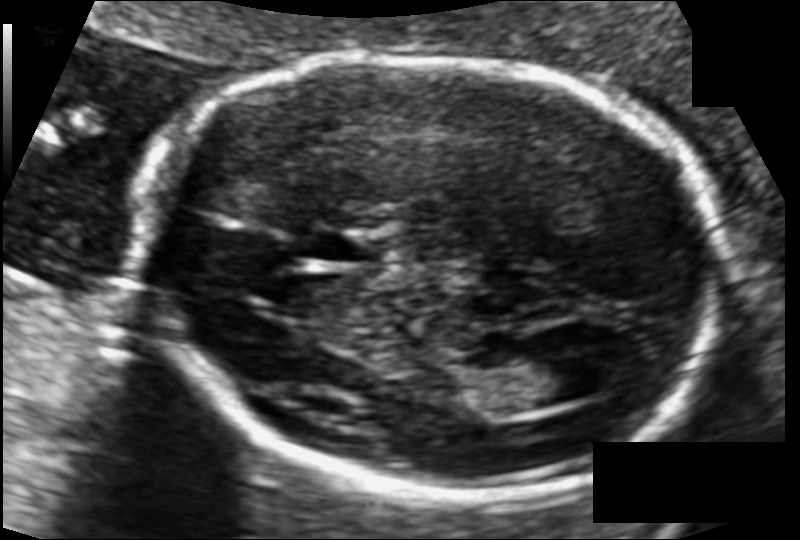
Fetal head ultrasound. Image width: 81.0 mm. Where is the cavum septum pellucidum?

CSP bounding box: [304,226,381,266]